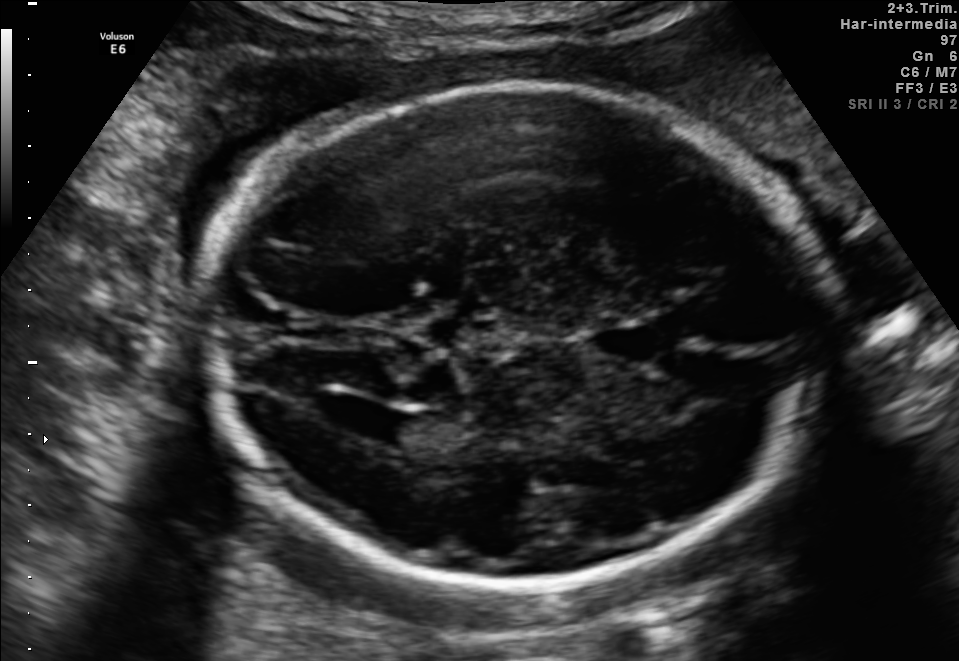
In this fetal brain, trans-ventricular plane, give bounding boxes for the head outline, cavum septum pellucidum (CSP), and lateral ventricle (LV), where visible.

Head: [196,79,845,592]
Lateral ventricle: [329,394,418,451]